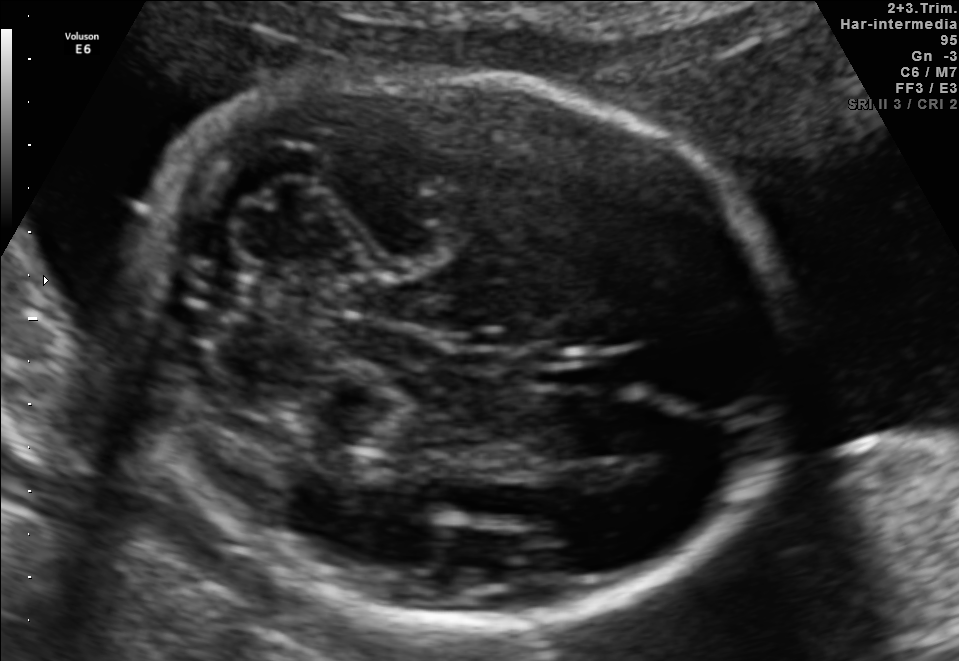
In this fetal brain, trans-cerebellum plane, give bounding boxes for the head outline, cavum septum pellucidum (CSP), and lateral ventricle (LV), where visible.

Head: [128,71,789,630]